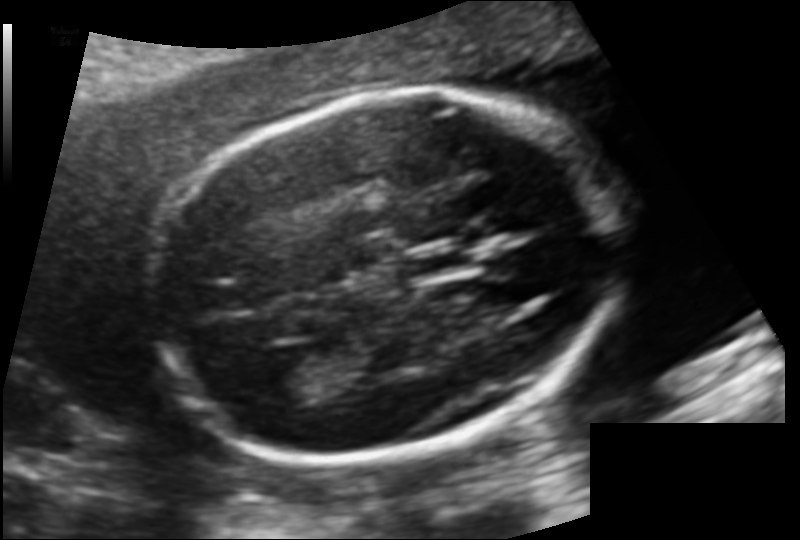
Fetal head ultrasound. Image width: 96.3 mm. Locate the fetal head.

Head: [152,92,613,459]